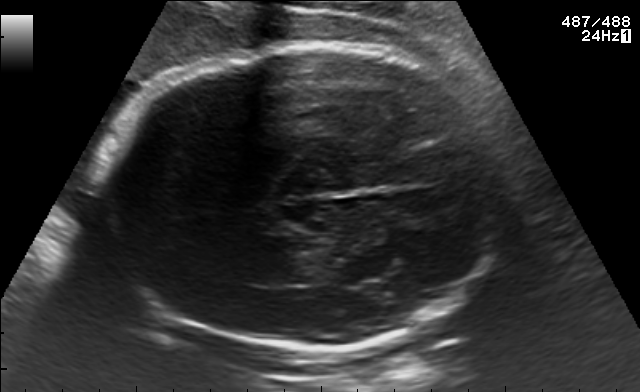
Fetal brain, trans-thalamic plane. Give [x1,y1,x2,y2] bounding boxes for each visible structure among: fetal head, CSP, LV.

Head: [93,45,503,349]